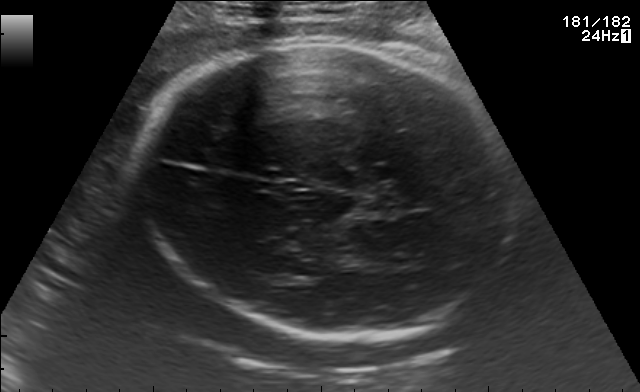
Fetal brain, trans-thalamic plane. Where is the fetal head?

Head bounding box: [138,41,511,336]